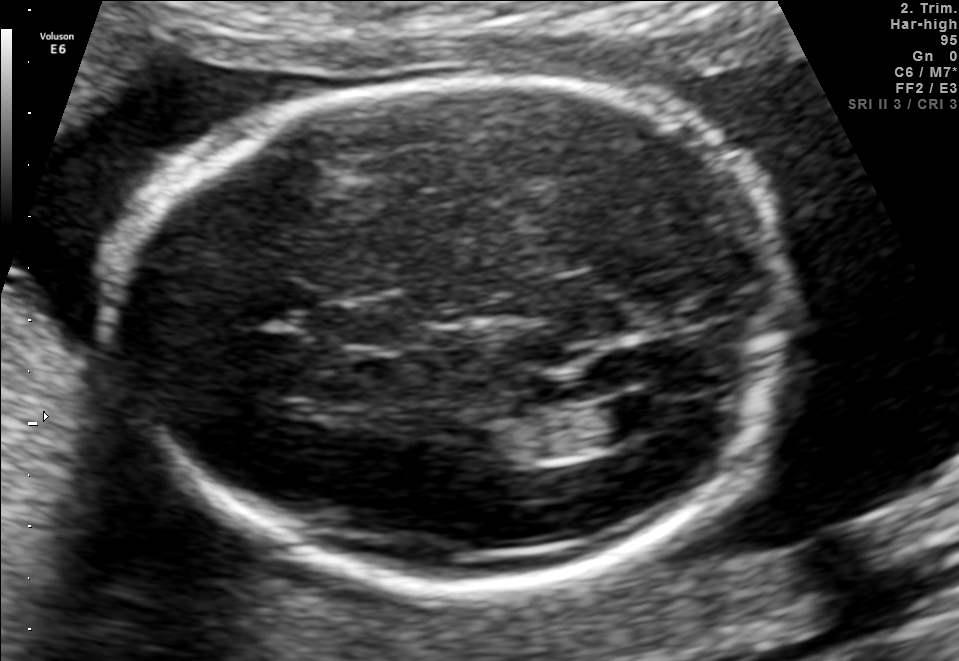
In this fetal brain, trans-ventricular plane, give the bounding box of the lateral ventricle.

[592,380,680,448]